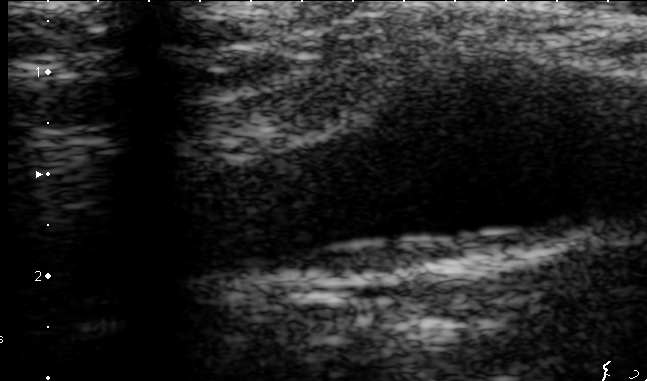
Identify the standard plane in this ultrasound image: fetal abdomen, fetal brain, fetal femur, fetal thorax, maternal cervix, or other. If it's fetal brain and one of the three standard brain planes (trans-thalamic, trans-cerebellum, trans-ventricular), name which.

Other